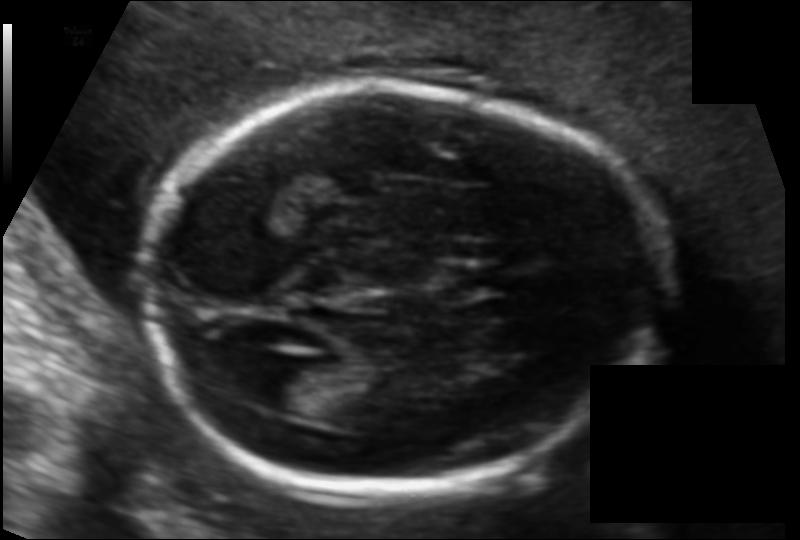
What is the fetal head circumference? Image width is 88.8 mm.

165.6 mm